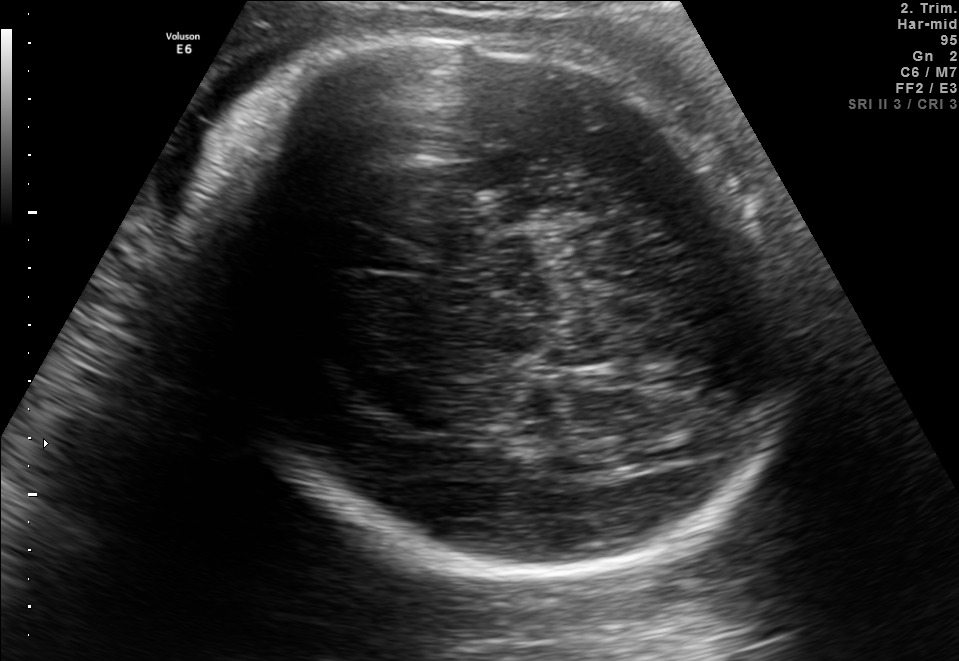
In this fetal brain, trans-thalamic plane, give the bounding box of the fetal head.

[196,23,777,586]